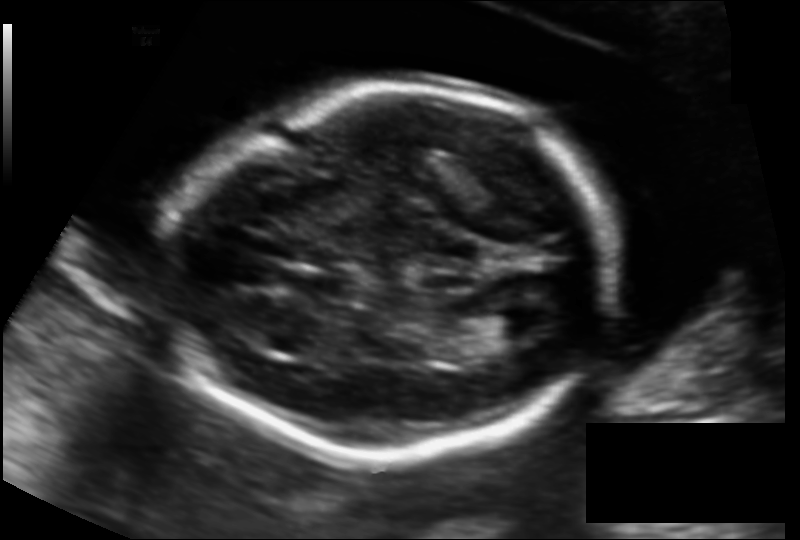
Fetal head ultrasound. Image width: 105.0 mm. Locate the fetal head and, if visible, the cavum septum pellucidum (CSP) and lateral ventricle (LV). Give bounding boxes as [x1,y1,x2,y2].

Head: [168,85,612,460]
CSP: [290,267,352,302]
Lateral ventricle: [484,308,539,343]